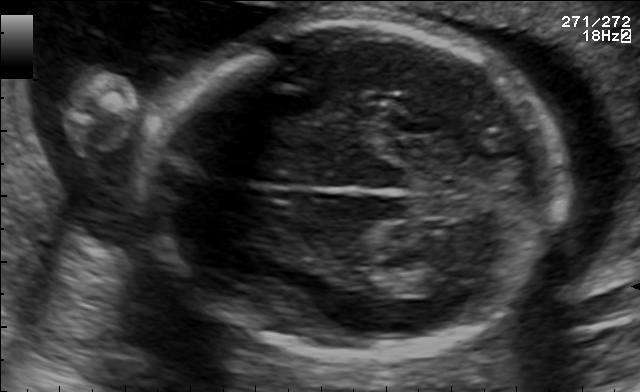
In this fetal brain, trans-thalamic plane, give bounding boxes for the head outline, cavum septum pellucidum (CSP), and lateral ventricle (LV), where visible.

Head: [145,24,559,358]
Lateral ventricle: [406,263,477,300]